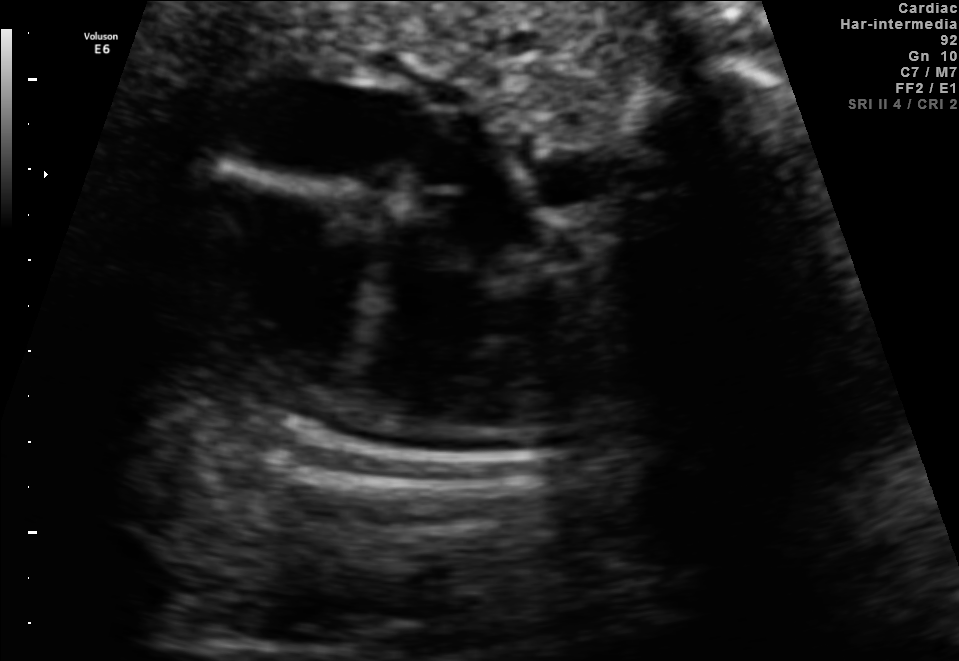
This is a 2D ultrasound frame. Does it show fetal abdomen, fetal brain, fetal femur, fetal thorax, maternal cervix, or other? If it's fetal brain and one of the three standard brain planes (trans-thalamic, trans-cerebellum, trans-ventricular), name which.

Fetal thorax